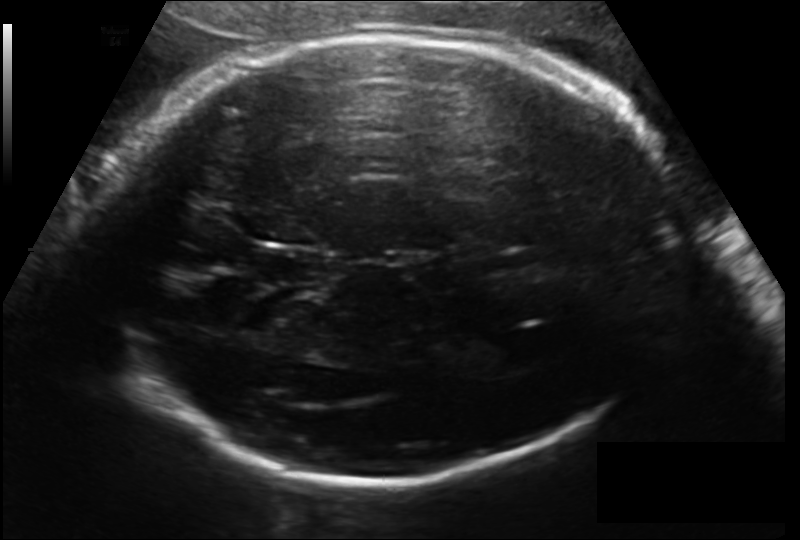
Fetal head ultrasound. Image width: 136.7 mm. Locate the cavum septum pellucidum.

CSP: [250,247,325,288]